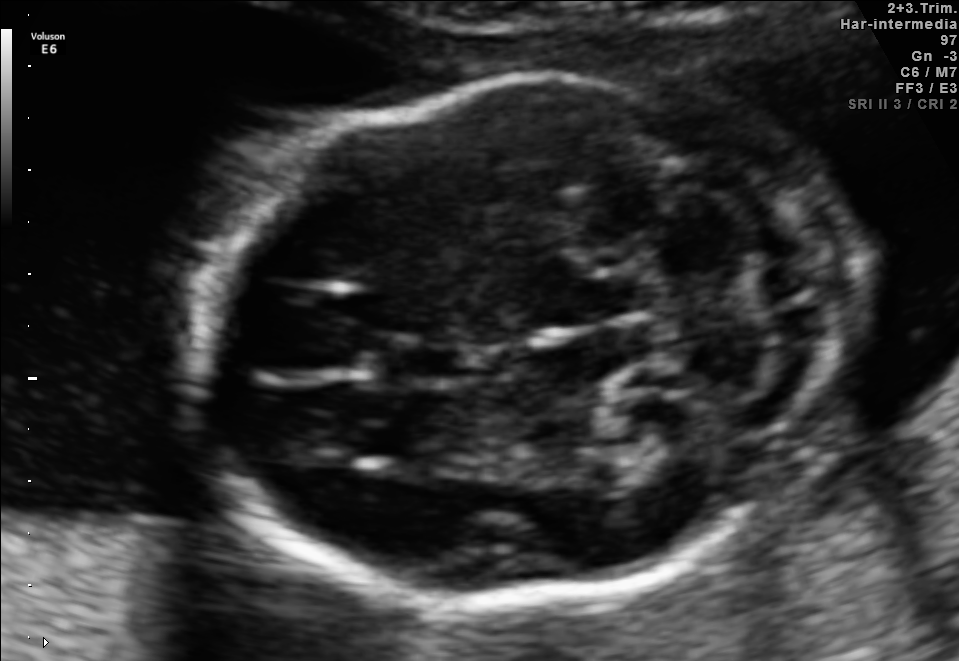
Fetal brain, trans-cerebellum plane. Locate the fetal head.

Head: [189,80,846,617]